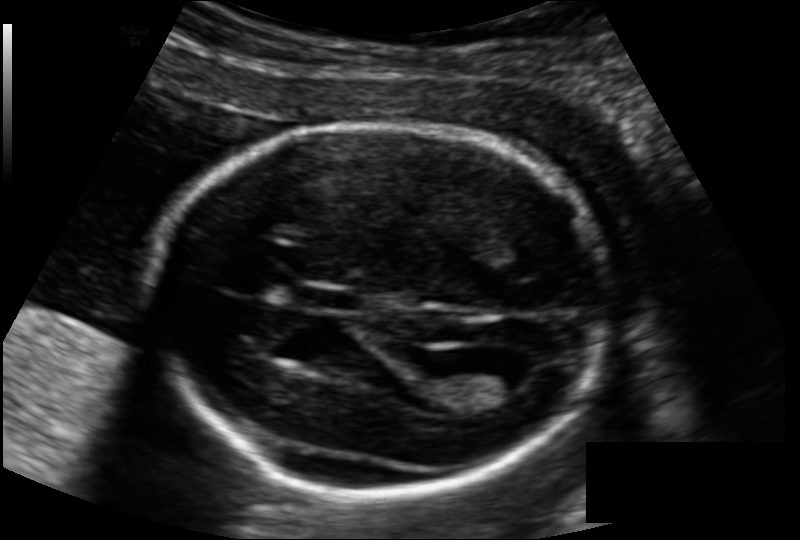
Fetal head ultrasound. Image width: 106.7 mm. Where is the cavum septum pellucidum?

CSP bounding box: [295,280,355,315]